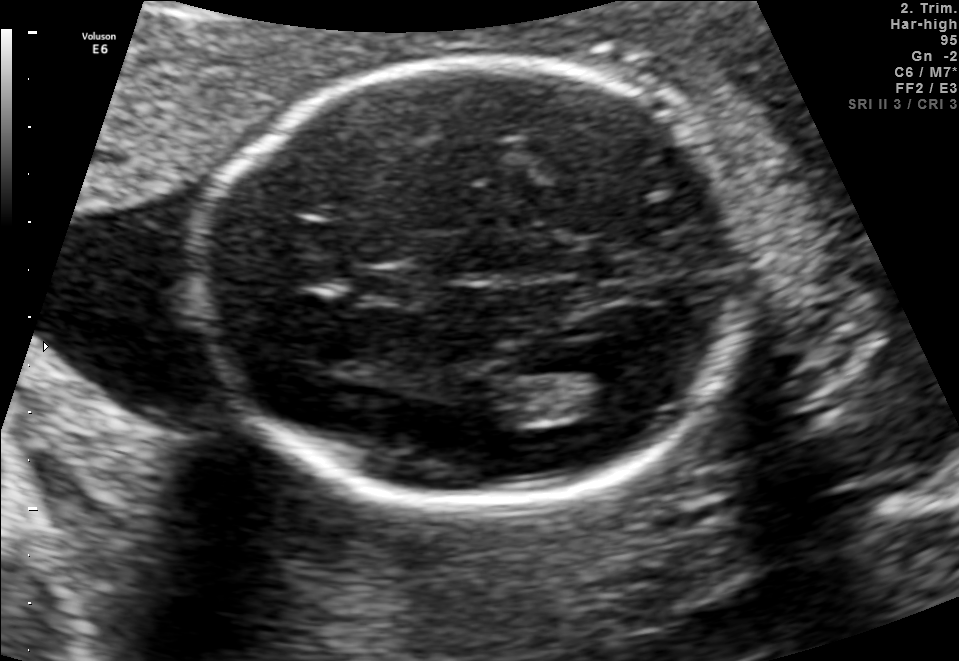
Fetal brain, trans-thalamic plane. Where is the fetal head?

Head bounding box: [201,59,746,502]